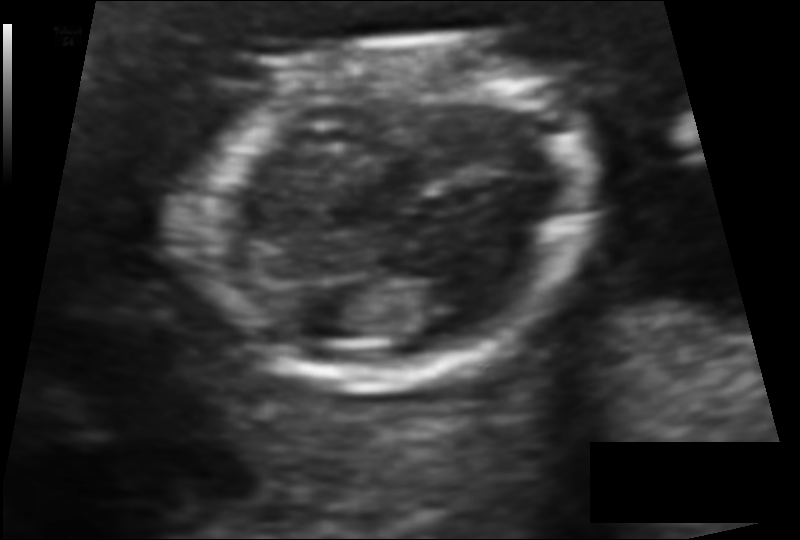
Estimate the fetal head circumference from this 2D ultrasound.

Head circumference: 108.2 mm (image width 72.9 mm).